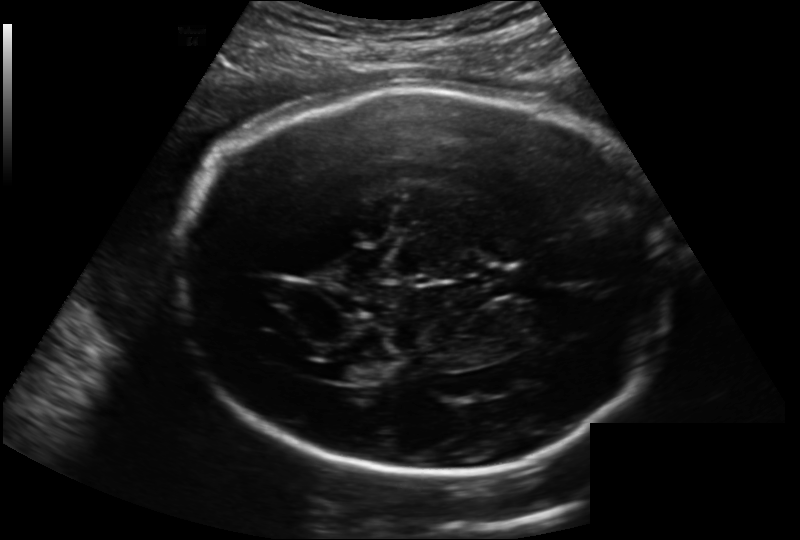
In this fetal head ultrasound, give bounding boxes for the head outline, cavum septum pellucidum (CSP), and lateral ventricle (LV), where visible. Image width: 161.8 mm.

Head: [179,87,668,477]
CSP: [479,258,540,302]
Lateral ventricle: [332,360,377,382]